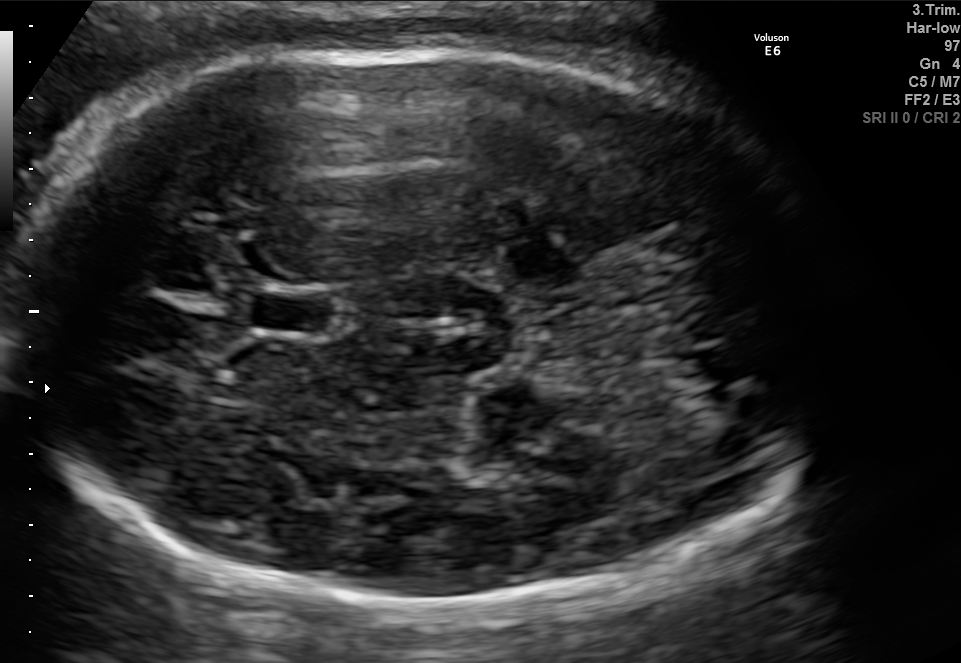
In this fetal brain, trans-thalamic plane, give the bounding box of the cavum septum pellucidum.

[251,293,329,334]